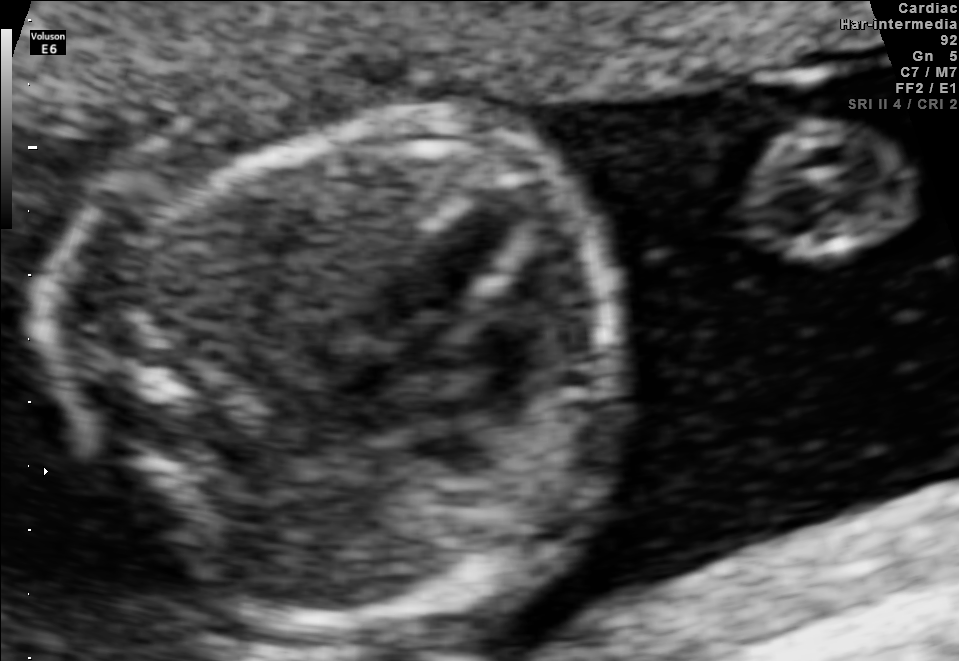
Classify this ultrasound image as one of these — fetal abdomen, fetal brain, fetal femur, fetal thorax, maternal cervix, or other. If it's fetal brain and one of the three standard brain planes (trans-thalamic, trans-cerebellum, trans-ventricular), name which.

Fetal thorax